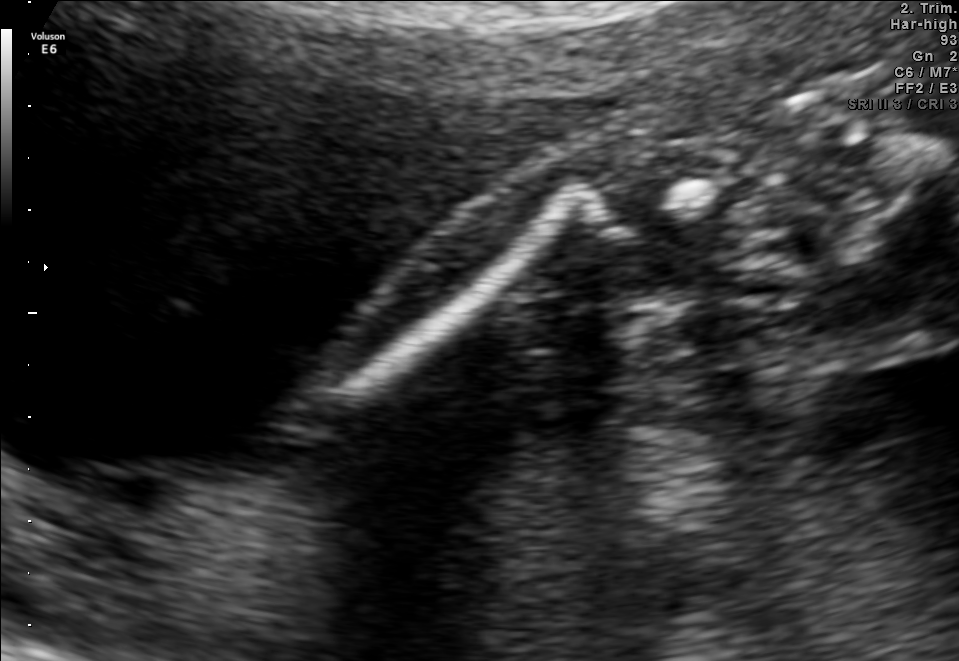
Which standard ultrasound plane is shown: fetal abdomen, fetal brain, fetal femur, fetal thorax, maternal cervix, or other? If it's fetal brain and one of the three standard brain planes (trans-thalamic, trans-cerebellum, trans-ventricular), name which.

Fetal femur